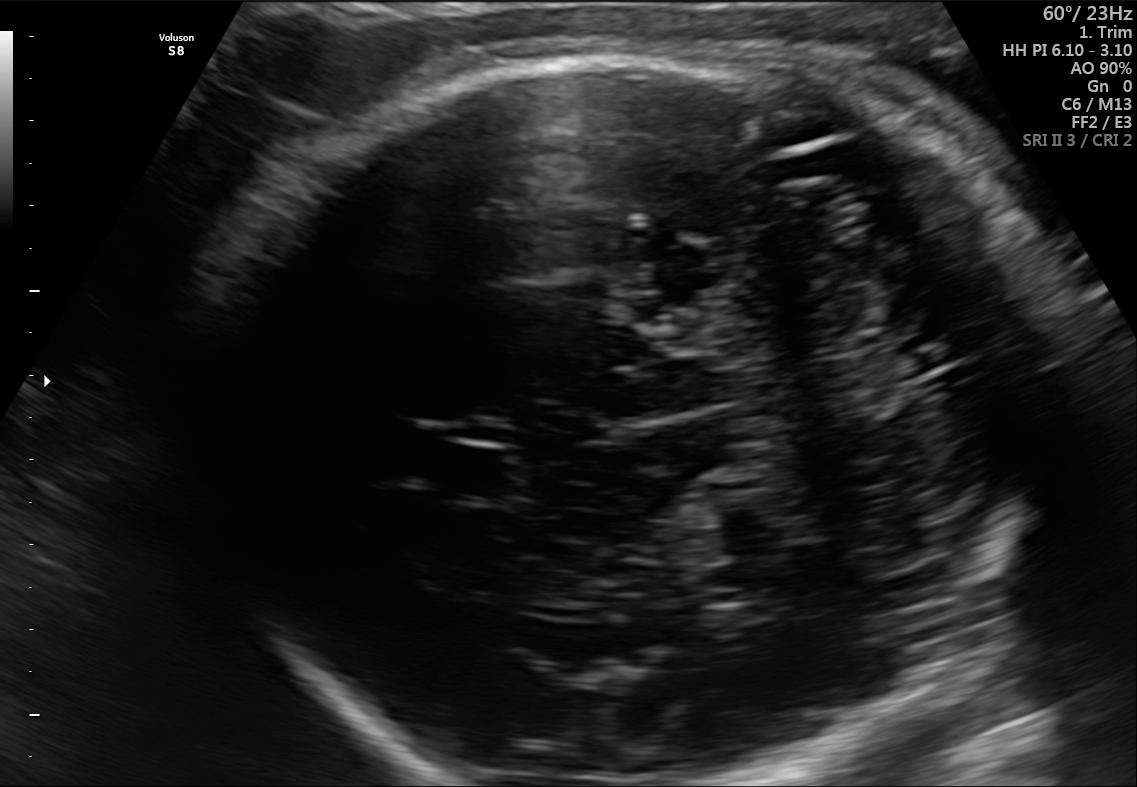
Fetal brain, trans-cerebellum plane. Give [x1,y1,x2,y2] bounding boxes for each visible structure among: fetal head, CSP, LV.

Head: [203,50,1055,785]
CSP: [418,432,531,512]